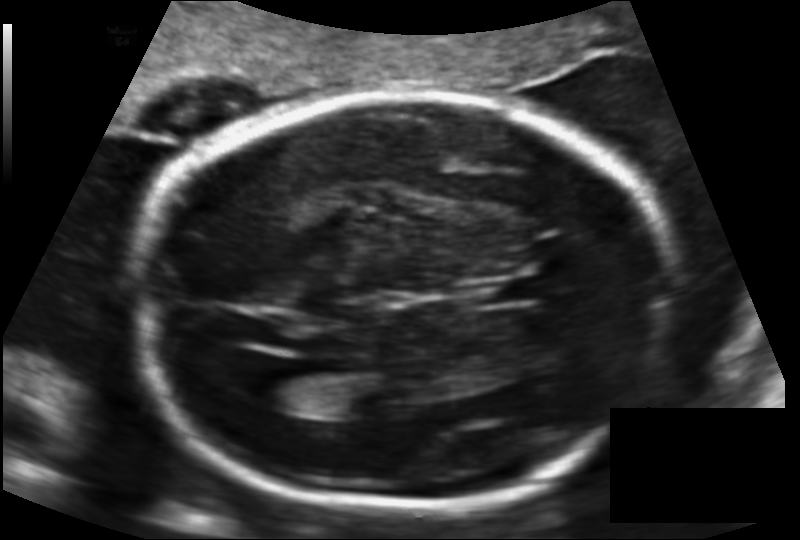
Fetal head ultrasound. Image width: 113.0 mm. Where is the lateral ventricle?

Lateral ventricle bounding box: [243,358,320,415]